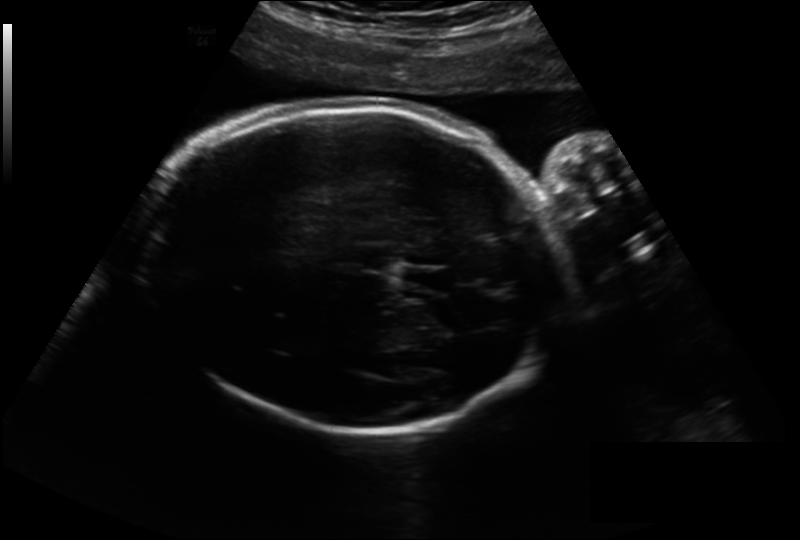
In this fetal head ultrasound, give bounding boxes for the head outline, cavum septum pellucidum (CSP), and lateral ventricle (LV), where visible. Image width: 194.6 mm.

Head: [139,102,566,430]
CSP: [400,266,450,291]